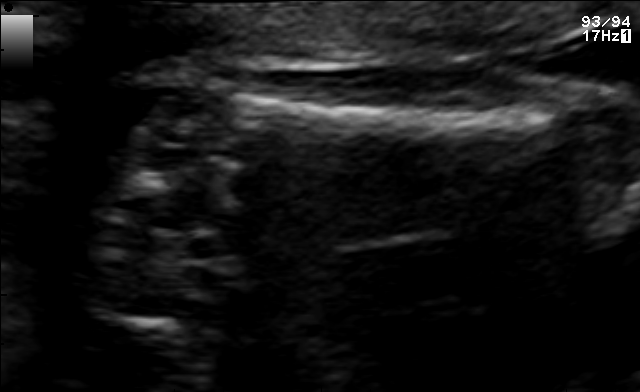
Identify the standard plane in this ultrasound image: fetal abdomen, fetal brain, fetal femur, fetal thorax, maternal cervix, or other. If it's fetal brain and one of the three standard brain planes (trans-thalamic, trans-cerebellum, trans-ventricular), name which.

Fetal femur